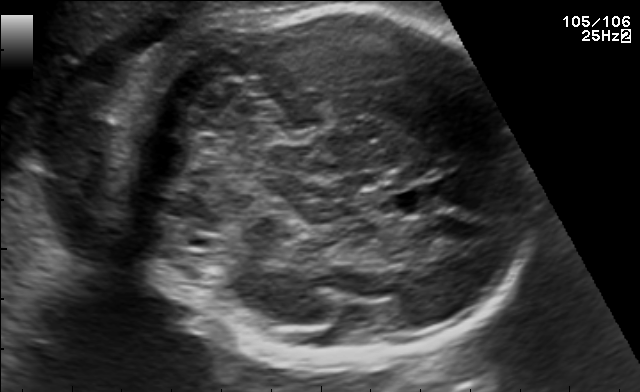
Fetal brain, trans-cerebellum plane. Locate the fetal head and, if visible, the cavum septum pellucidum (CSP) and lateral ventricle (LV). Give bounding boxes as [x1,y1,x2,y2].

Head: [135,5,519,371]